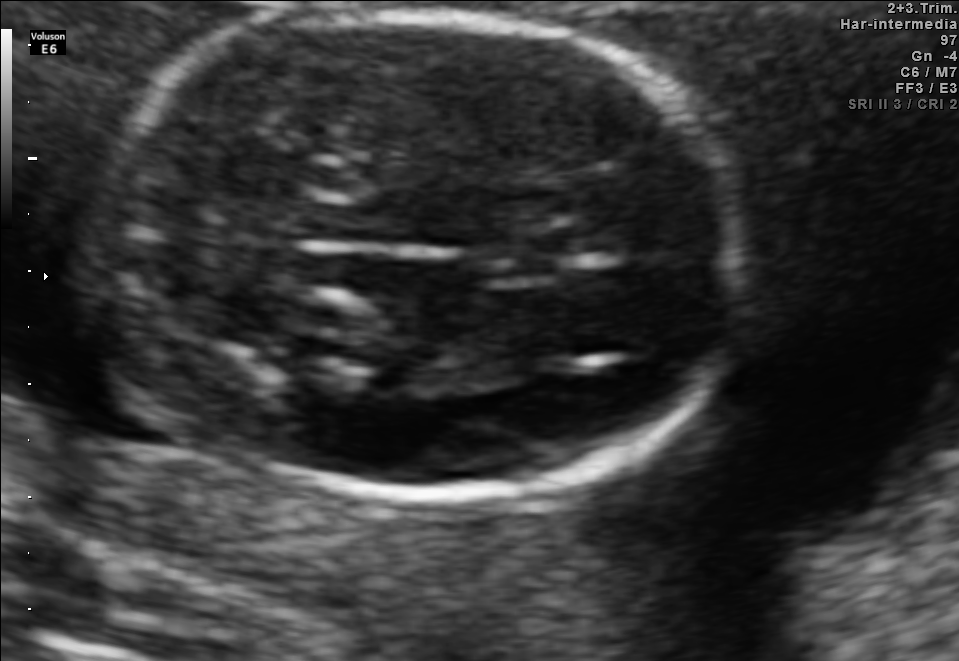
In this fetal brain, trans-thalamic plane, give bounding boxes for the head outline, cavum septum pellucidum (CSP), and lateral ventricle (LV), where visible.

Head: [99,13,748,496]
CSP: [532,223,616,258]
Lateral ventricle: [246,293,382,365]